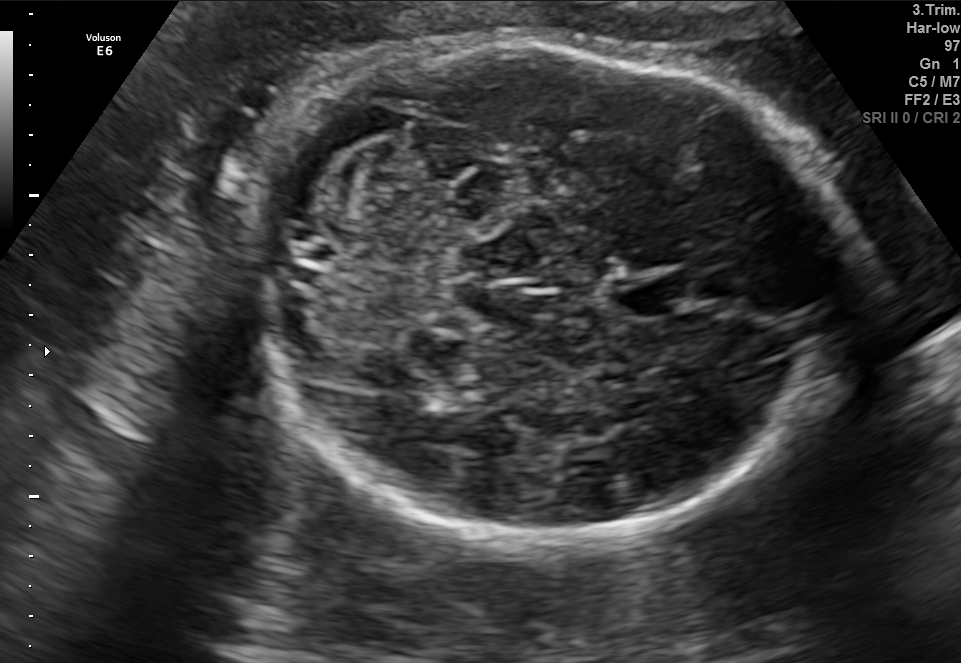
In this fetal brain, trans-cerebellum plane, give bounding boxes for the head outline, cavum septum pellucidum (CSP), and lateral ventricle (LV), where visible.

Head: [250,42,848,543]
CSP: [609,265,696,329]